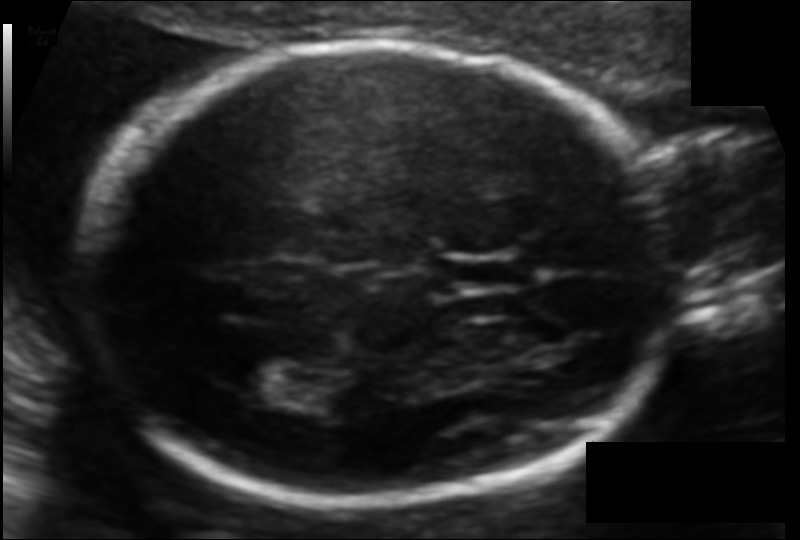
Fetal head ultrasound. Image width: 83.2 mm. Where is the cavum septum pellucidum?

CSP bounding box: [434,253,527,290]